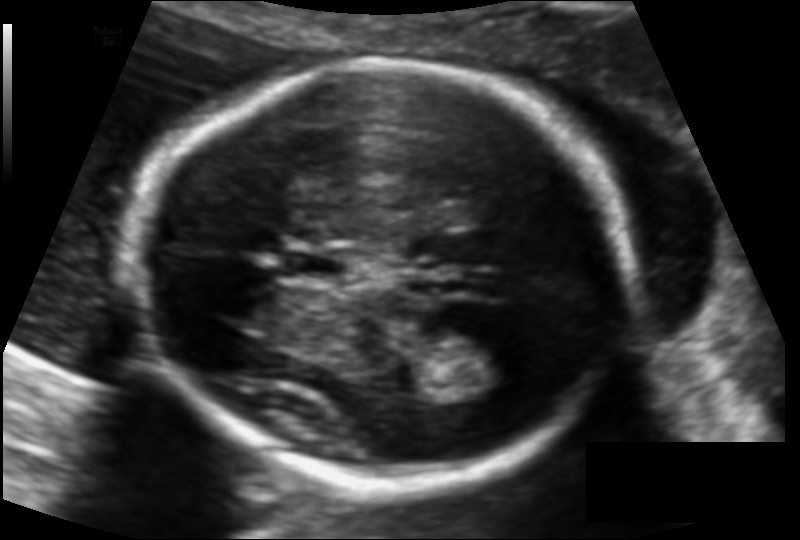
Fetal head ultrasound. Image width: 90.8 mm. Where is the cavum septum pellucidum?

CSP bounding box: [284,249,346,283]